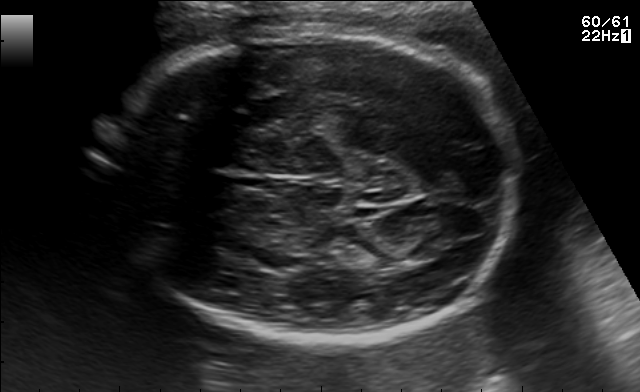
Fetal brain, trans-thalamic plane. Where is the fetal head?

Head bounding box: [100,25,523,349]